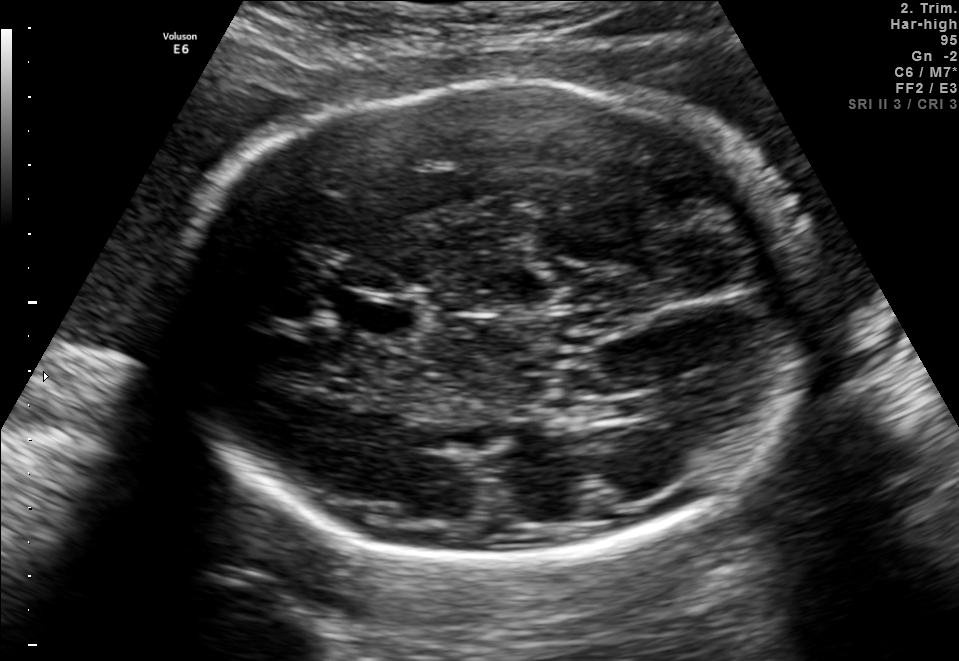
Fetal brain, trans-thalamic plane. Locate the cavum septum pellucidum.

CSP: [345,295,417,338]